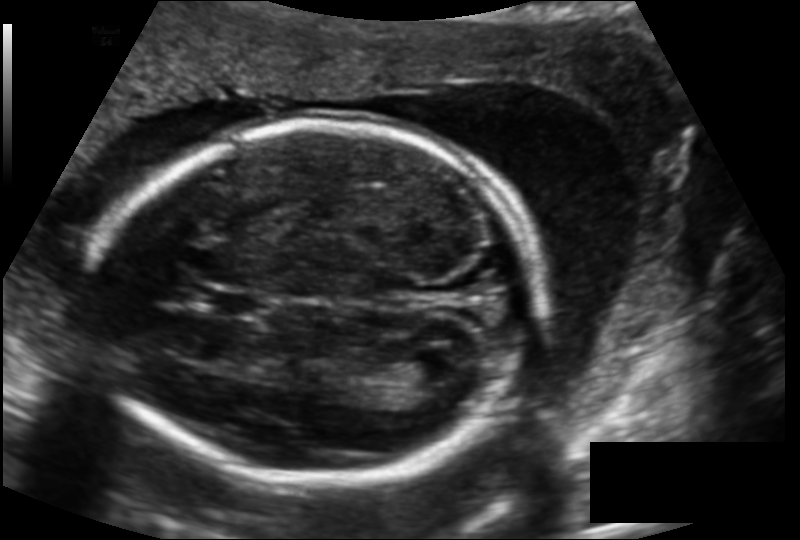
Fetal head ultrasound. Image width: 114.6 mm. Give [x1,y1,x2,y2] bounding boxes for each visible structure among: fetal head, CSP, LV.

Head: [93,122,535,485]
CSP: [203,287,266,319]
Lateral ventricle: [389,341,460,397]